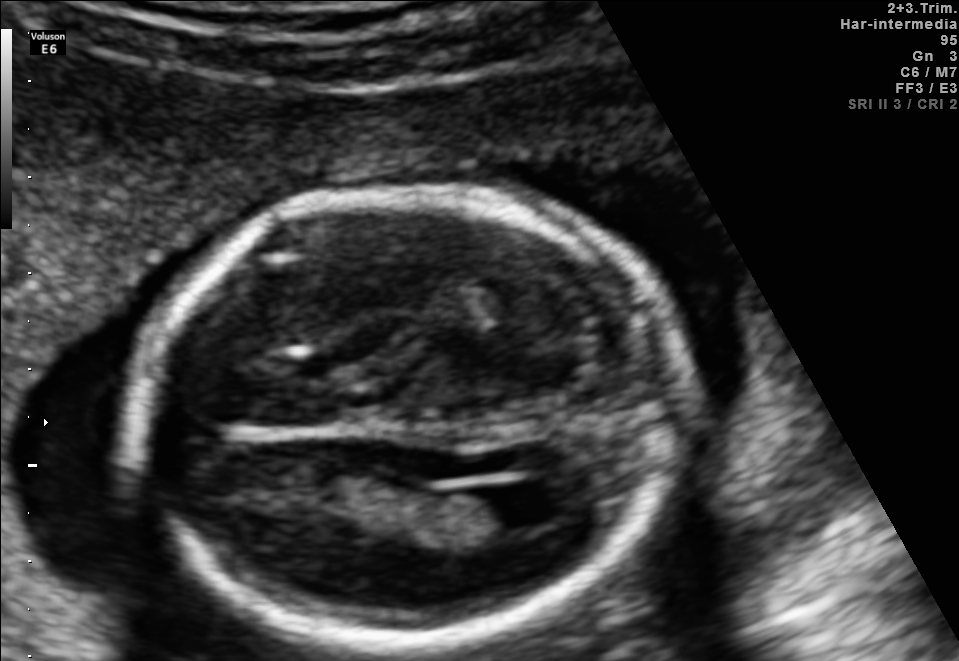
In this fetal brain, trans-ventricular plane, give the bounding box of the fetal head.

[121,177,702,658]